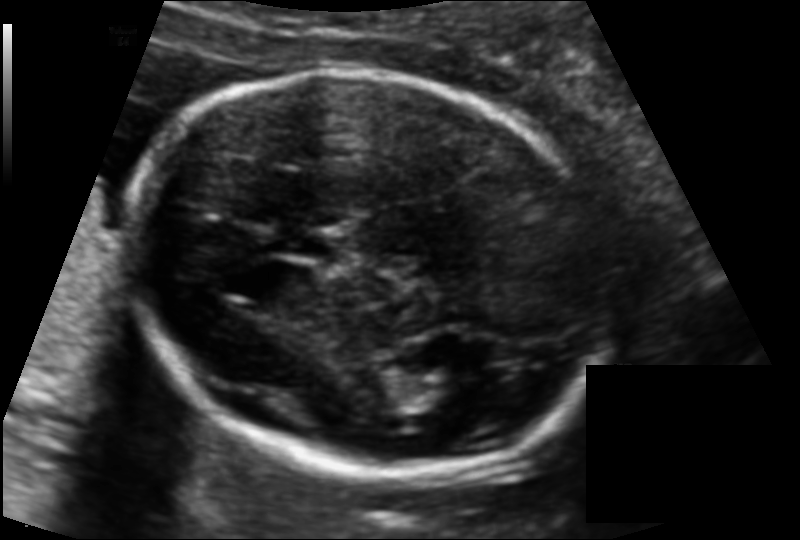
Fetal head ultrasound. Image width: 93.1 mm. Give [x1,y1,x2,y2] bounding boxes for each visible structure among: fetal head, CSP, LV.

Head: [132,73,606,477]
CSP: [275,221,350,270]